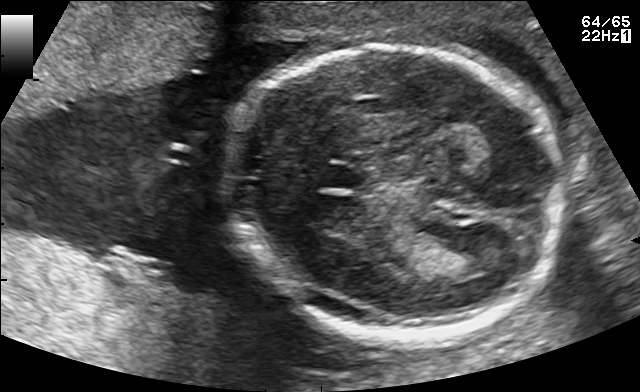
Fetal brain, trans-thalamic plane. Locate the cavum septum pellucidum.

CSP: [320,164,361,189]